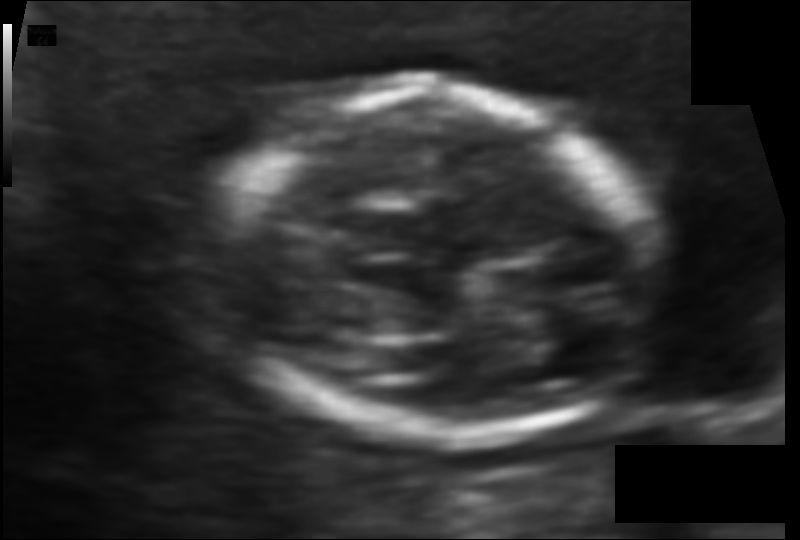
Fetal head ultrasound. Image width: 66.1 mm. Give [x1,y1,x2,y2] bounding boxes for each visible structure among: fetal head, CSP, LV.

Head: [200,87,657,441]